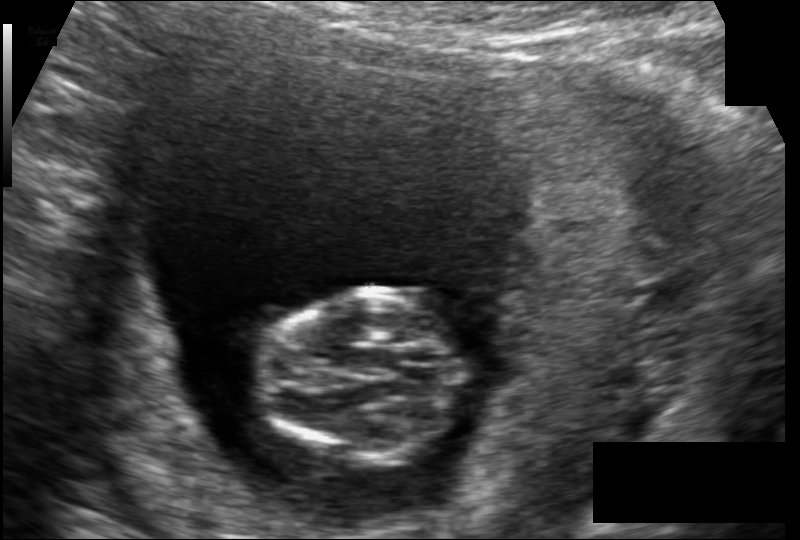
Fetal head ultrasound. Image width: 93.8 mm. Locate the fetal head.

Head: [261,289,464,465]